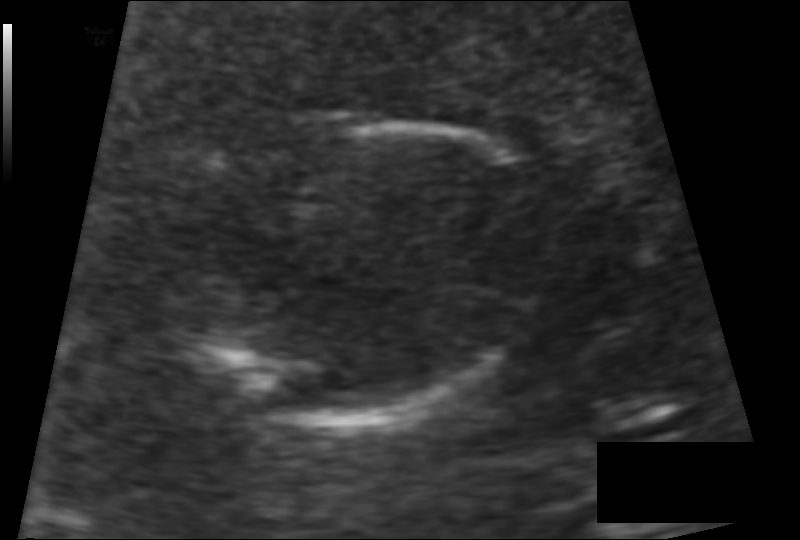
Fetal head ultrasound. Image width: 74.1 mm. Locate the fetal head and, if visible, the cavum septum pellucidum (CSP) and lateral ventricle (LV). Give bounding boxes as [x1,y1,x2,y2].

Head: [185,120,545,426]